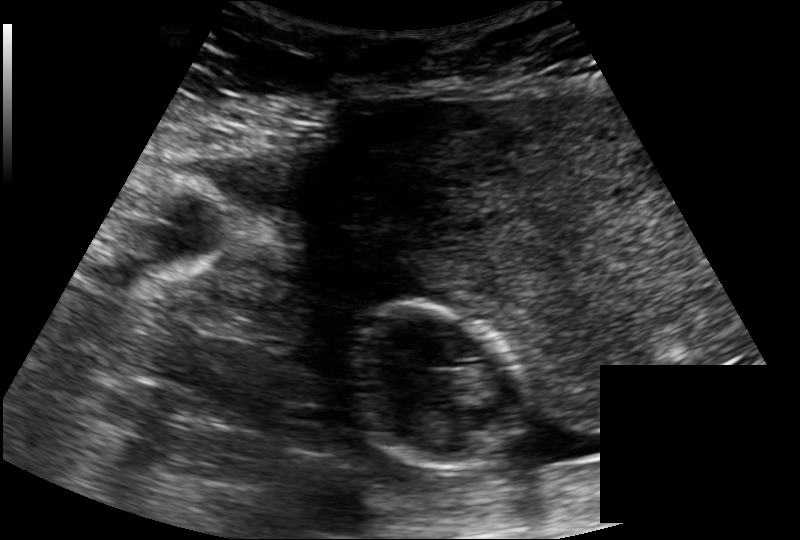
Fetal head ultrasound. Image width: 136.5 mm. Give [x1,y1,x2,y2] bounding boxes for each visible structure among: fetal head, CSP, LV.

Head: [345,302,516,470]